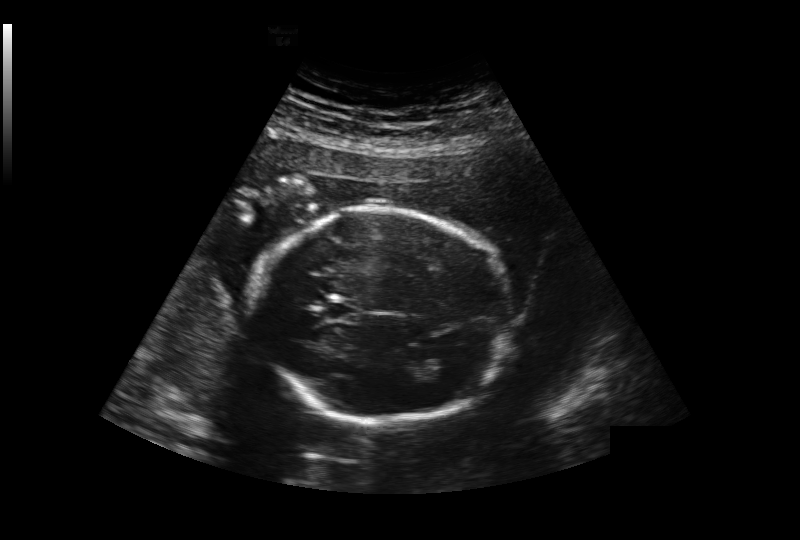
What is the fetal head circumference? Image width is 191.2 mm.

186.2 mm